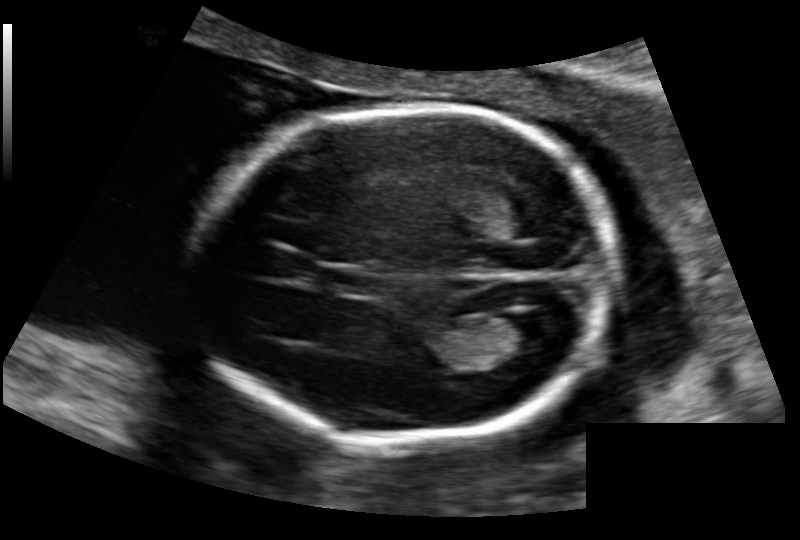
Estimate the fetal head circumference from this 2D ultrasound. Image width: 108.9 mm.

Head circumference: 167.1 mm.